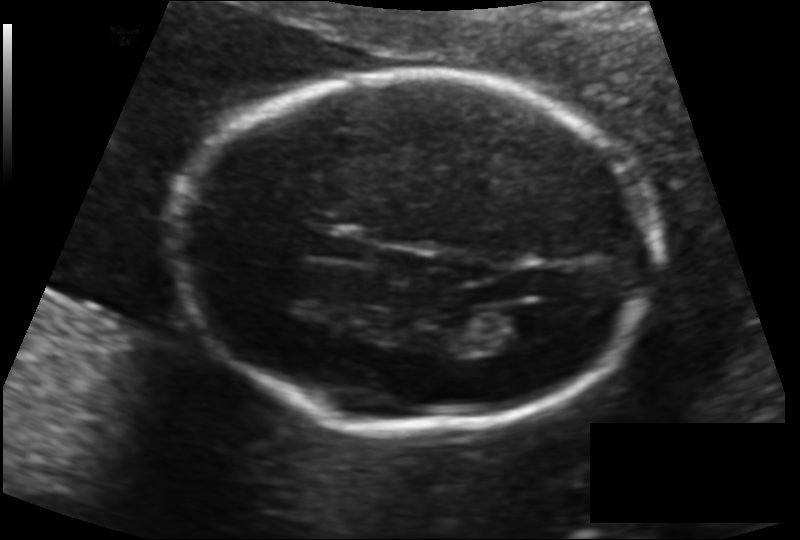
Fetal head ultrasound. Image width: 107.4 mm. Locate the cavum septum pellucidum.

CSP: [306,226,367,265]